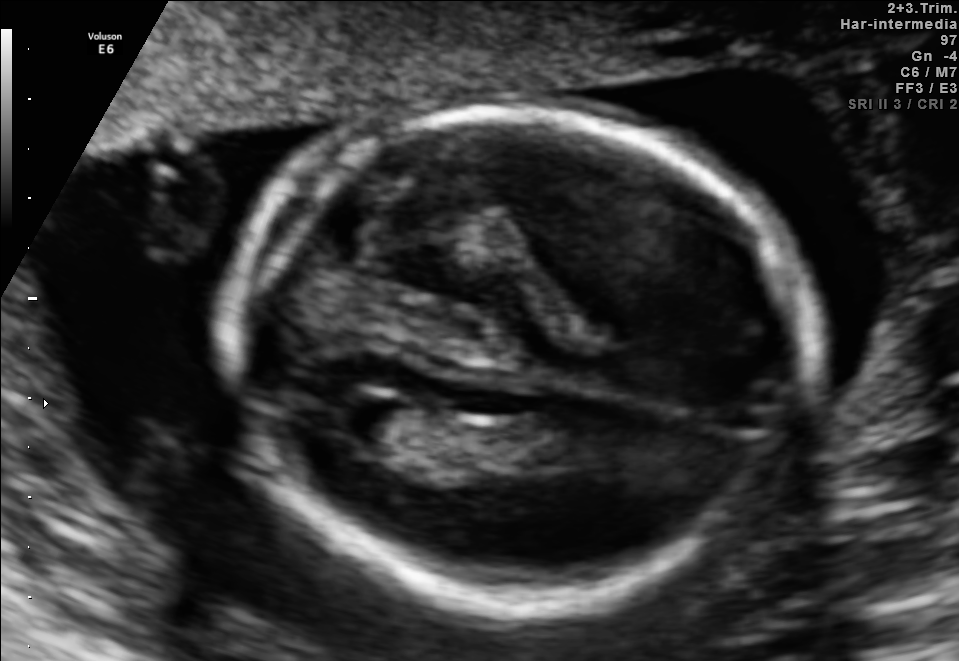
In this fetal brain, trans-ventricular plane, give the bounding box of the fetal head.

[215,101,826,618]